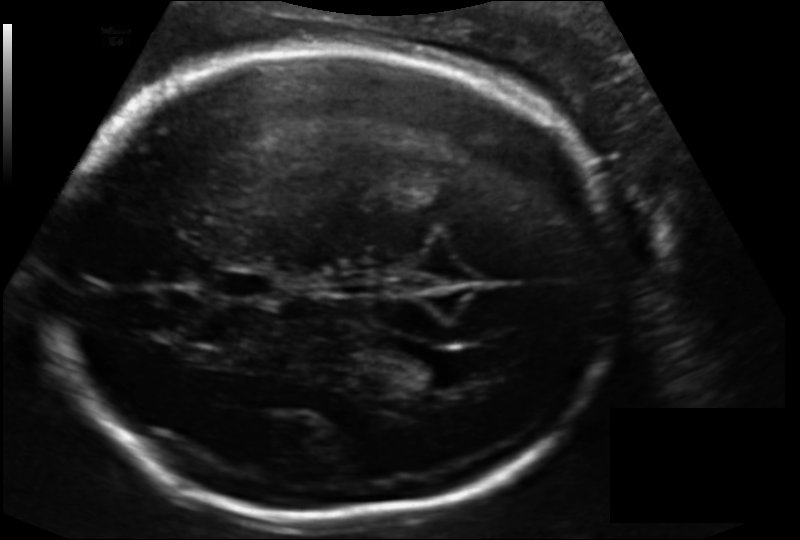
Fetal head ultrasound. Image width: 124.7 mm. Where is the cavum septum pellucidum?

CSP bounding box: [209,264,278,303]